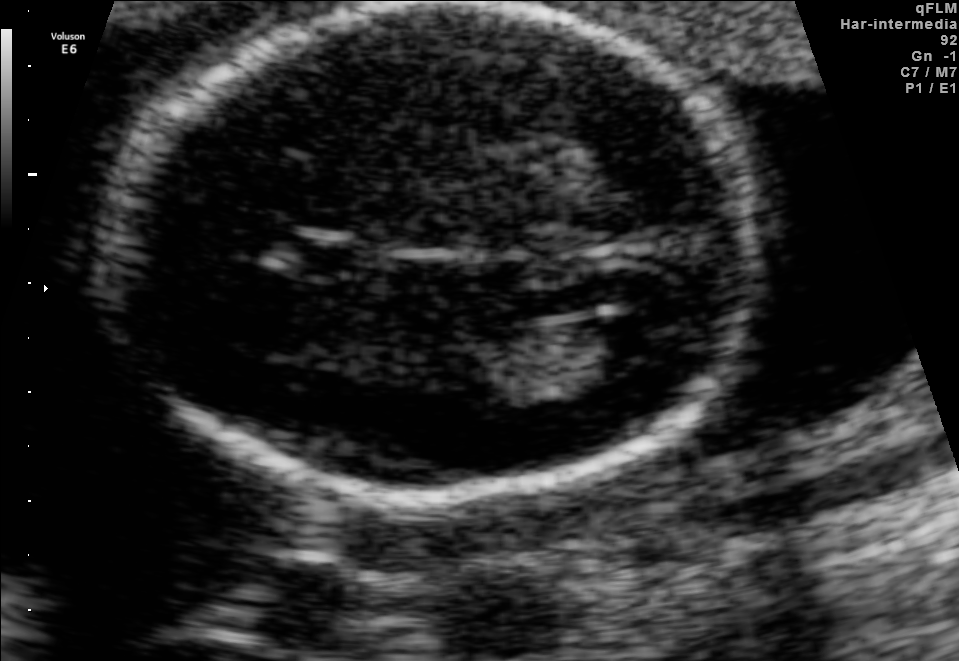
Fetal brain, trans-ventricular plane. Where is the cavum septum pellucidum?

CSP bounding box: [279,234,370,278]